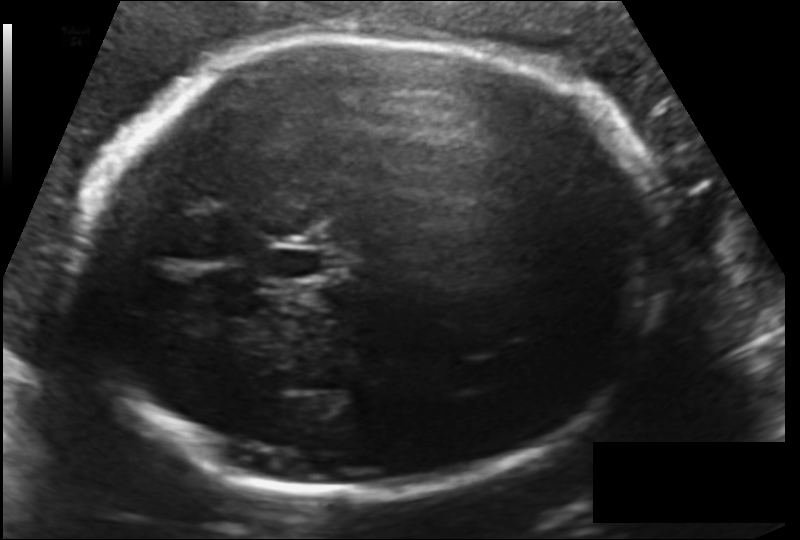
Fetal head ultrasound. Image width: 122.1 mm. Locate the cavum septum pellucidum.

CSP: [265,244,330,282]